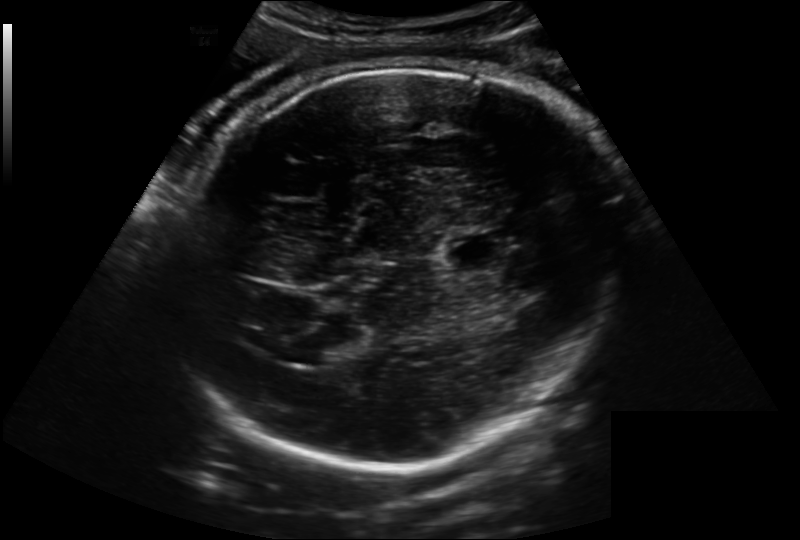
In this fetal head ultrasound, give the bounding box of the fetal head. Image width: 177.3 mm.

[171,63,626,467]